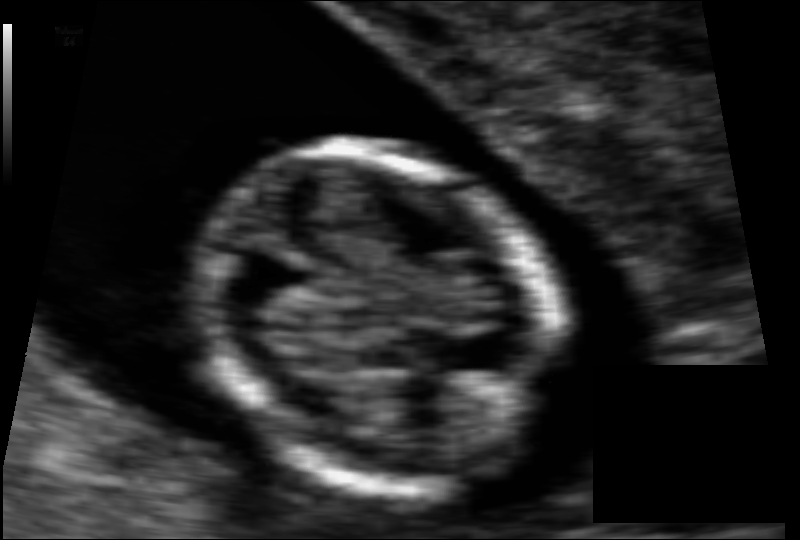
Fetal head ultrasound. Image width: 49.4 mm. Give [x1,y1,x2,y2] bounding boxes for each visible structure among: fetal head, CSP, LV.

Head: [198,142,561,493]